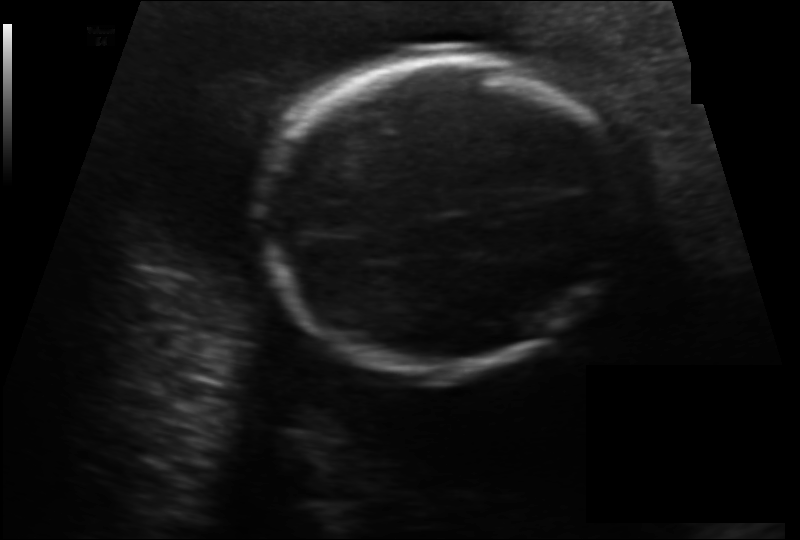
Fetal head ultrasound. Image width: 124.9 mm. Locate the fetal head and, if visible, the cavum septum pellucidum (CSP) and lateral ventricle (LV). Give bounding boxes as [x1,y1,x2,y2].

Head: [259,58,626,369]